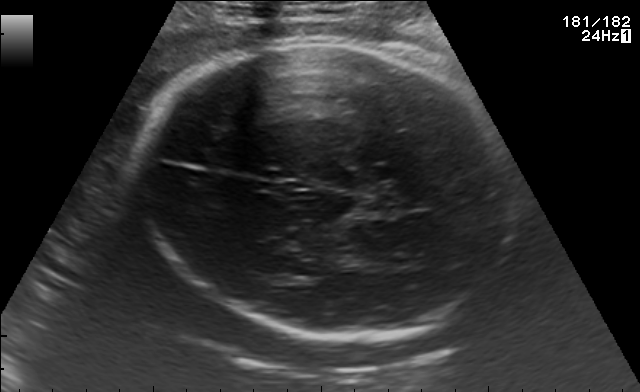
In this fetal brain, trans-thalamic plane, give the bounding box of the fetal head.

[138,41,511,336]